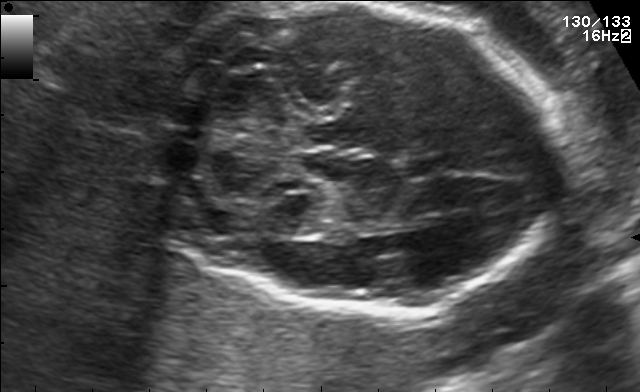
Fetal brain, trans-cerebellum plane. Locate the fetal head and, if visible, the cavum septum pellucidum (CSP) and lateral ventricle (LV). Give bounding boxes as [x1,y1,x2,y2].

Head: [150,4,561,315]
CSP: [399,151,455,182]